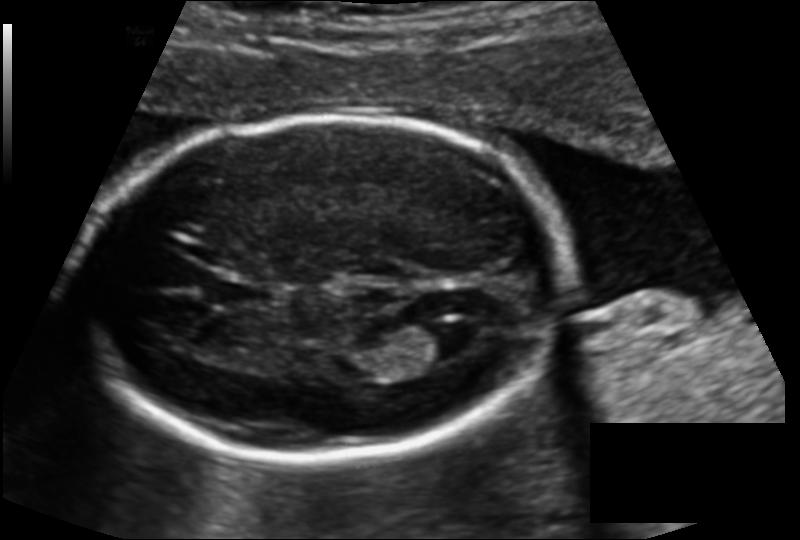
In this fetal head ultrasound, give the bounding box of the fetal head. Image width: 109.1 mm.

[74,114,562,462]